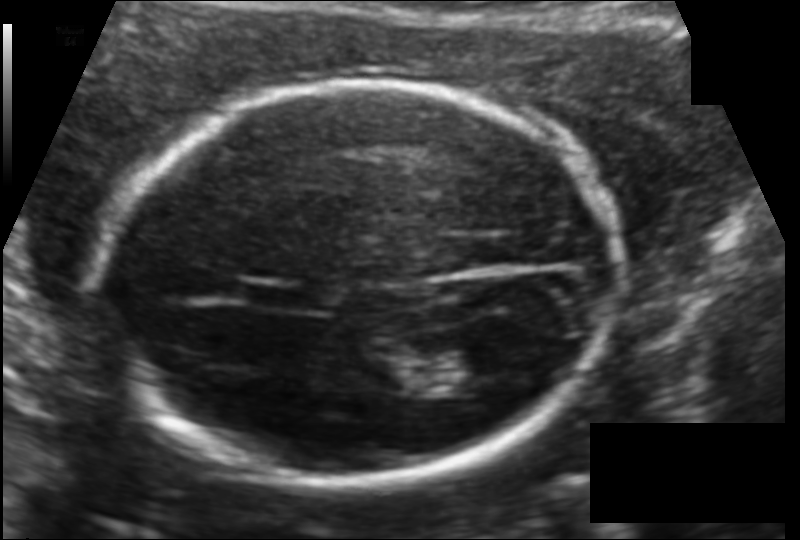
Fetal head ultrasound. Image width: 96.7 mm. Locate the fetal head and, if visible, the cavum septum pellucidum (CSP) and lateral ventricle (LV). Give bounding boxes as [x1,y1,x2,y2].

Head: [104,83,624,480]
CSP: [244,277,316,314]
Lateral ventricle: [438,348,511,395]